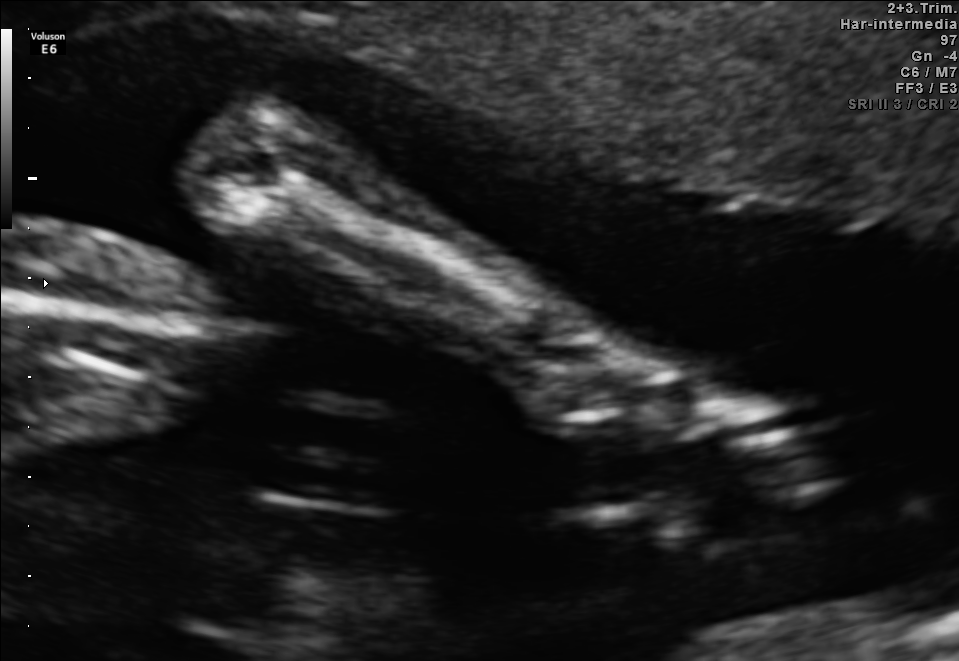
Identify the standard plane in this ultrasound image: fetal abdomen, fetal brain, fetal femur, fetal thorax, maternal cervix, or other. If it's fetal brain and one of the three standard brain planes (trans-thalamic, trans-cerebellum, trans-ventricular), name which.

Other